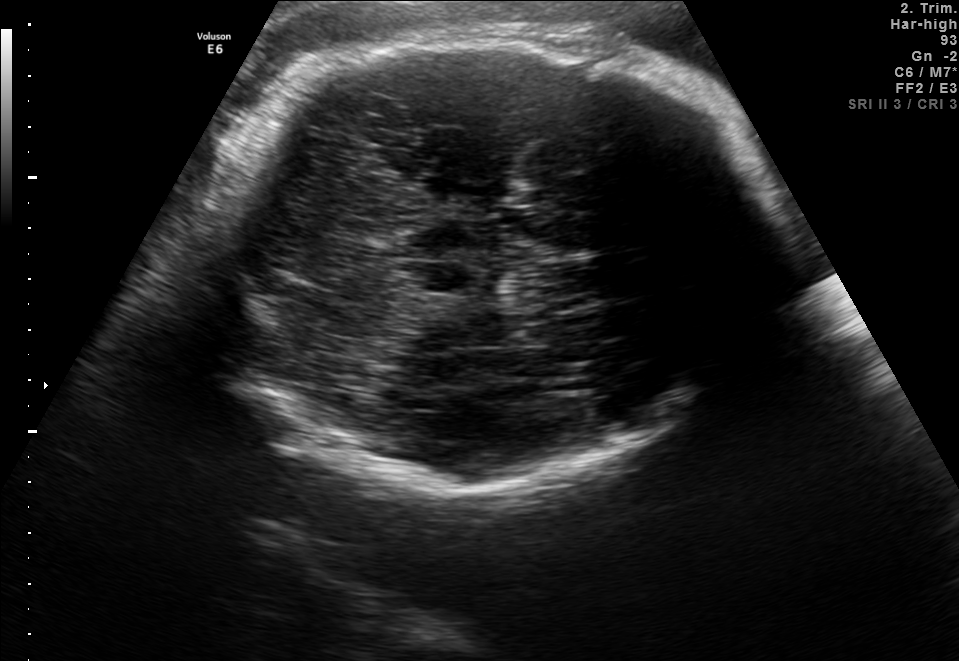
In this fetal brain, trans-thalamic plane, give bounding boxes for the head outline, cavum septum pellucidum (CSP), and lateral ventricle (LV), where visible.

Head: [206,31,773,490]